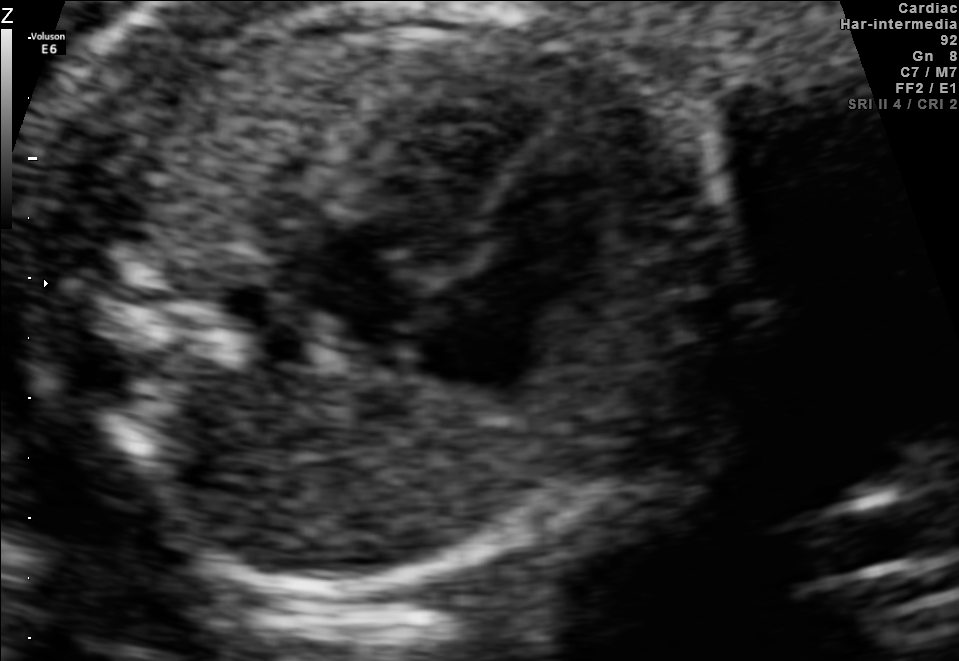
Identify the standard plane in this ultrasound image: fetal abdomen, fetal brain, fetal femur, fetal thorax, maternal cervix, or other. If it's fetal brain and one of the three standard brain planes (trans-thalamic, trans-cerebellum, trans-ventricular), name which.

Fetal thorax